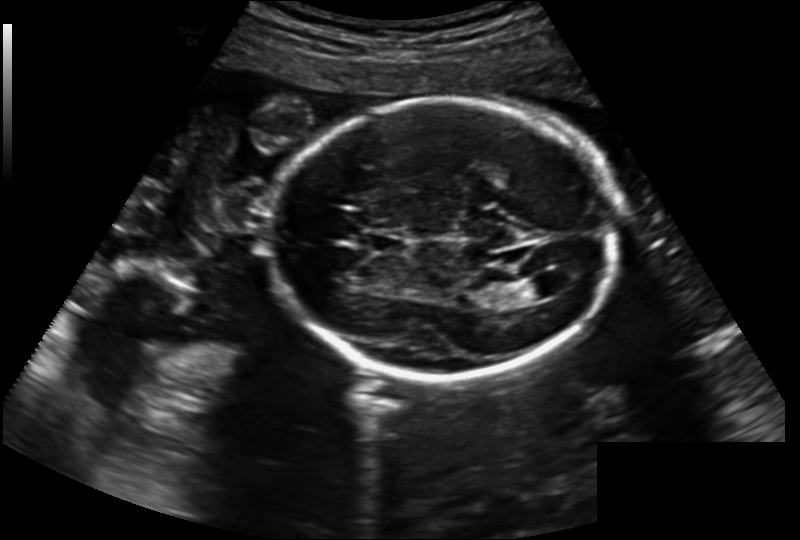
Fetal head ultrasound. Image width: 161.7 mm. Where is the cavum septum pellucidum?

CSP bounding box: [368,231,405,252]